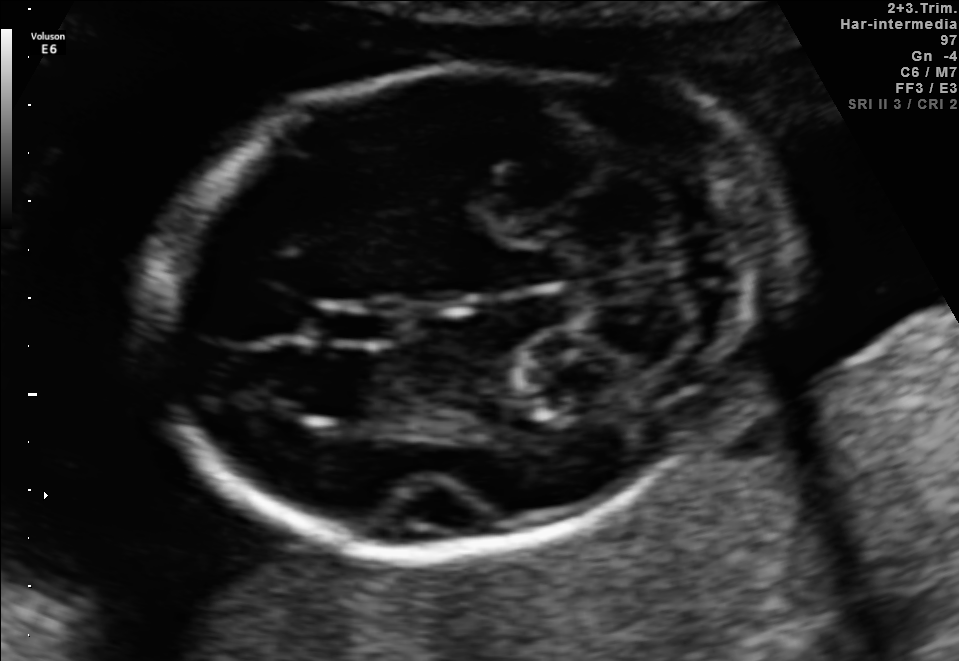
Fetal brain, trans-cerebellum plane. Where is the fetal head?

Head bounding box: [149,61,798,550]